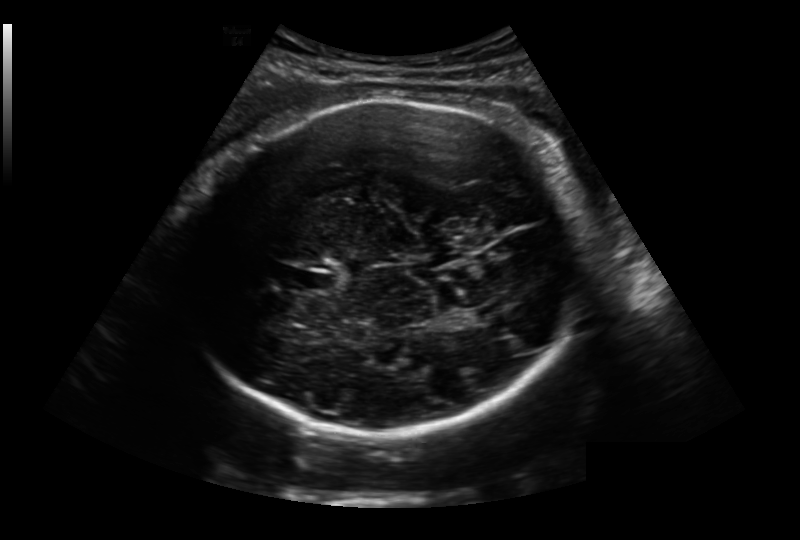
In this fetal head ultrasound, give bounding boxes for the head outline, cavum septum pellucidum (CSP), and lateral ventricle (LV), where visible. Image width: 188.7 mm.

Head: [180,97,593,435]
CSP: [296,267,340,296]